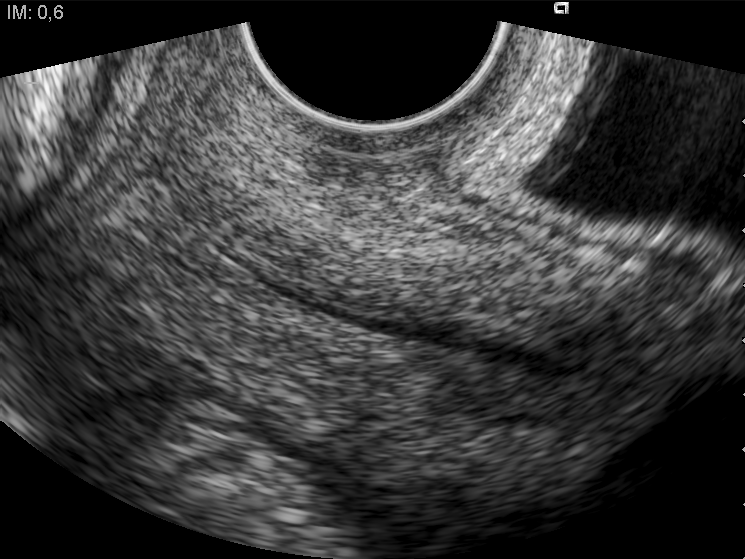
Which standard ultrasound plane is shown: fetal abdomen, fetal brain, fetal femur, fetal thorax, maternal cervix, or other? If it's fetal brain and one of the three standard brain planes (trans-thalamic, trans-cerebellum, trans-ventricular), name which.

Maternal cervix